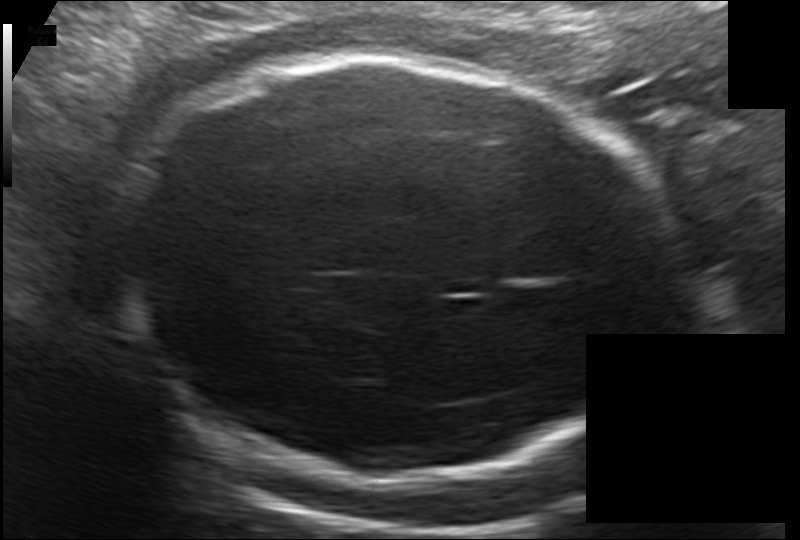
Estimate the fetal head circumference from this 2D ultrasound.

Head circumference: 272.7 mm (image width 138.0 mm).